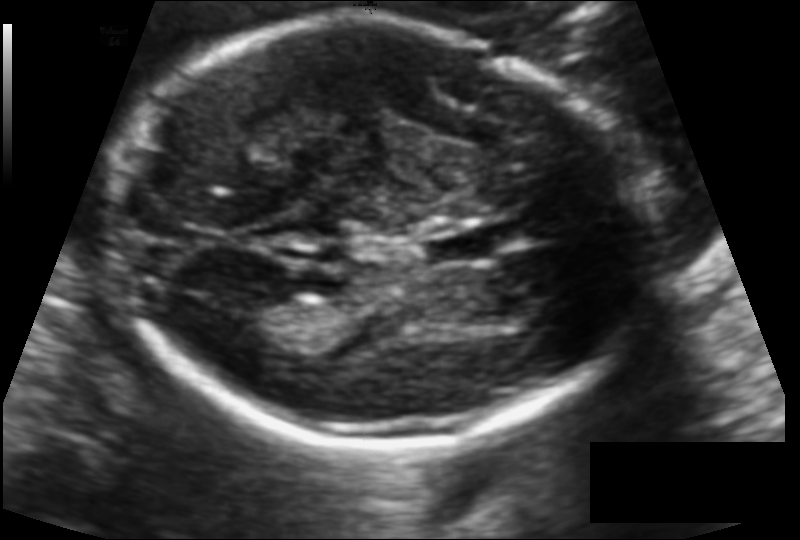
Fetal head ultrasound. Image width: 90.9 mm. Where is the fetal head?

Head bounding box: [110,20,650,444]